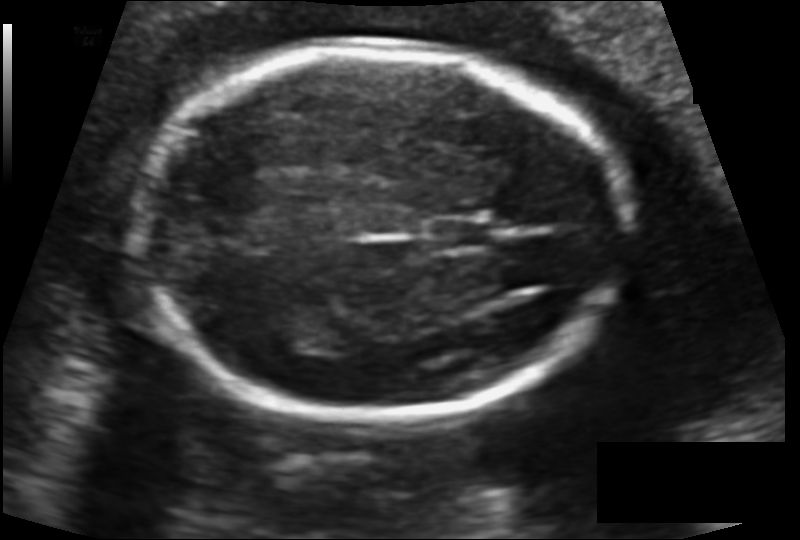
In this fetal head ultrasound, give bounding boxes for the head outline, cavum septum pellucidum (CSP), and lateral ventricle (LV), where visible. Image width: 98.1 mm.

Head: [134,51,626,417]